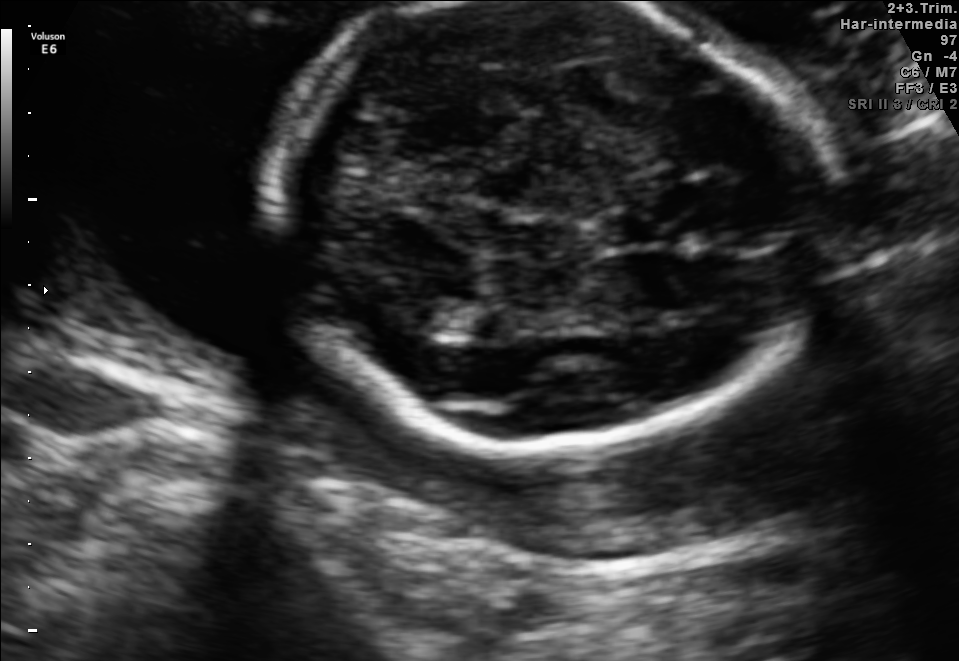
Fetal brain, trans-thalamic plane. Where is the fetal head?

Head bounding box: [263,2,828,447]